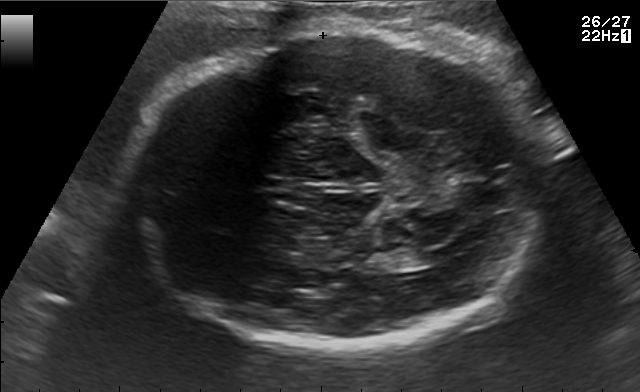
Fetal brain, trans-ventricular plane. Where is the cavum septum pellucidum?

CSP bounding box: [263,174,322,197]